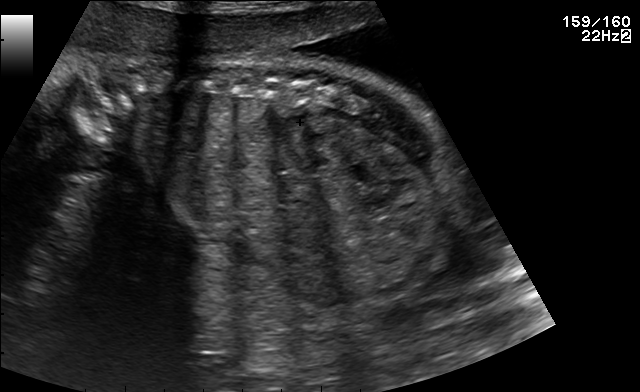
Classify this ultrasound image as one of these — fetal abdomen, fetal brain, fetal femur, fetal thorax, maternal cervix, or other. If it's fetal brain and one of the three standard brain planes (trans-thalamic, trans-cerebellum, trans-ventricular), name which.

Other